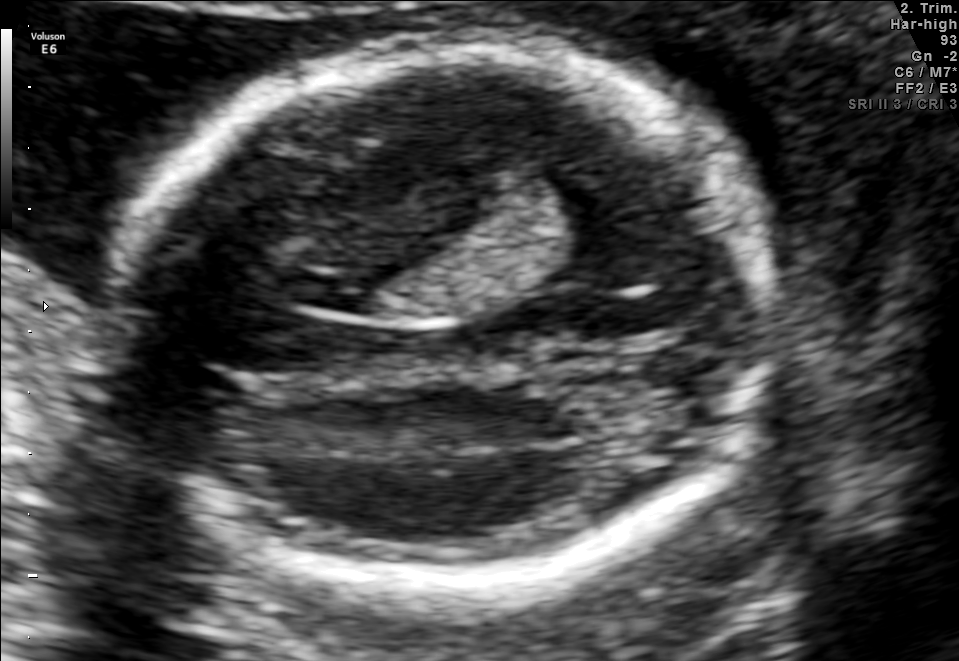
In this fetal brain, trans-ventricular plane, give bounding boxes for the head outline, cavum septum pellucidum (CSP), and lateral ventricle (LV), where visible.

Head: [102,43,791,592]